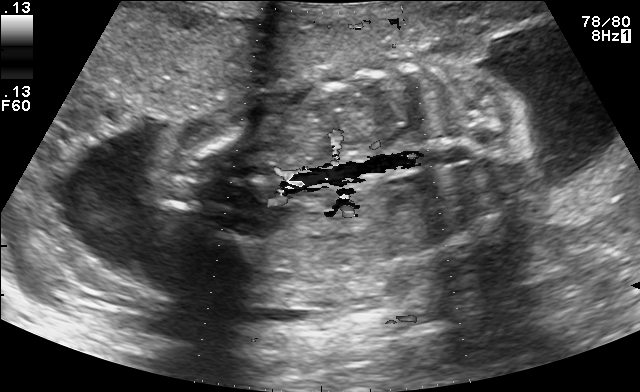
Identify the standard plane in this ultrasound image: fetal abdomen, fetal brain, fetal femur, fetal thorax, maternal cervix, or other. If it's fetal brain and one of the three standard brain planes (trans-thalamic, trans-cerebellum, trans-ventricular), name which.

Other